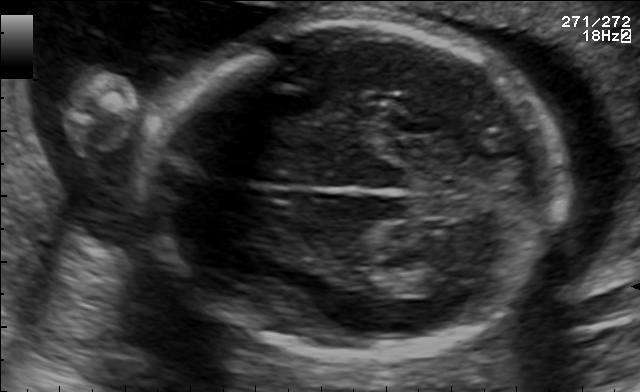
Fetal brain, trans-thalamic plane. Locate the lateral ventricle.

Lateral ventricle: [406,263,477,300]